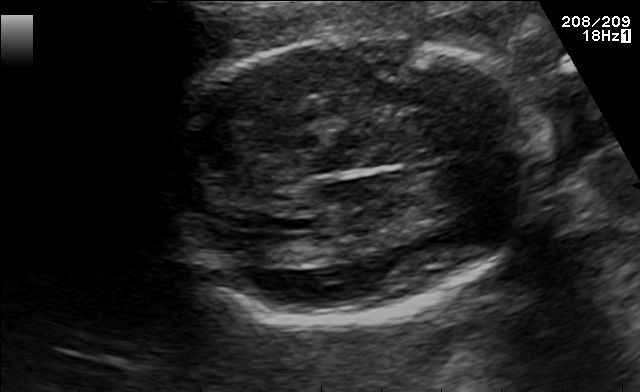
Fetal brain, trans-thalamic plane. Locate the fetal head.

Head: [163,34,545,317]